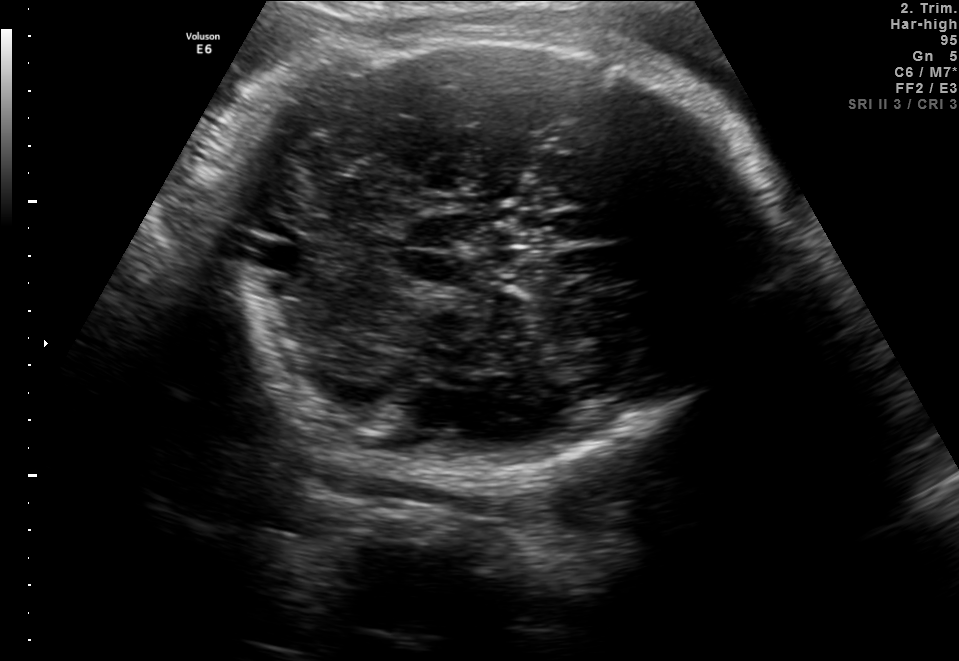
Fetal brain, trans-cerebellum plane. Where is the fetal head?

Head bounding box: [217,28,778,475]